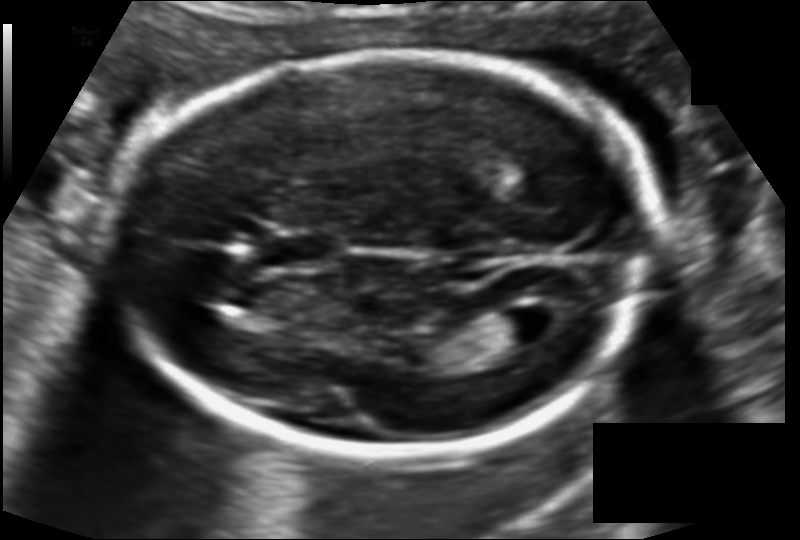
From this fetal ultrasound, estimate the head circumference (image width 92.2 mm).

Head circumference: 178.0 mm.